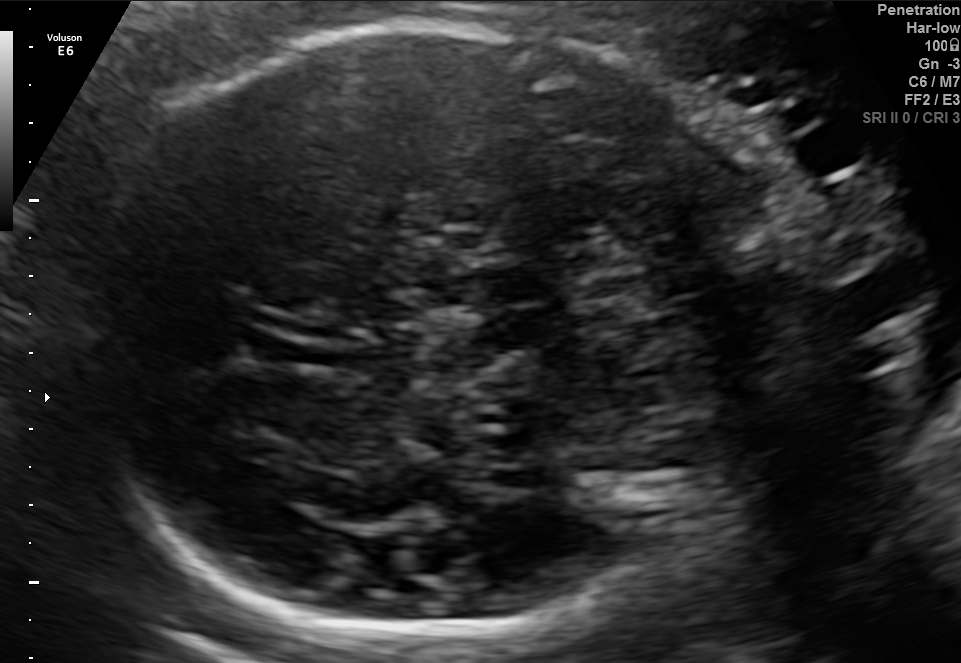
Fetal brain, trans-thalamic plane. Where is the fetal head?

Head bounding box: [74,25,775,640]